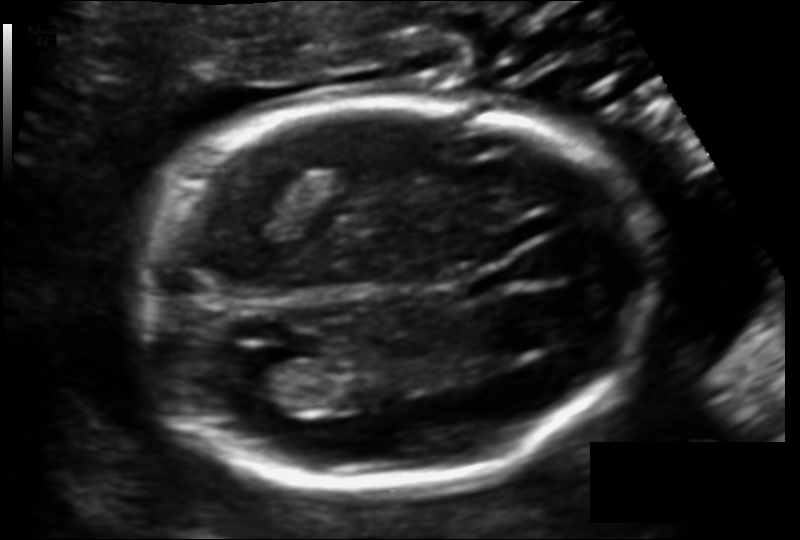
In this fetal head ultrasound, give the bounding box of the fetal head. Image width: 97.3 mm.

[138,100,649,491]